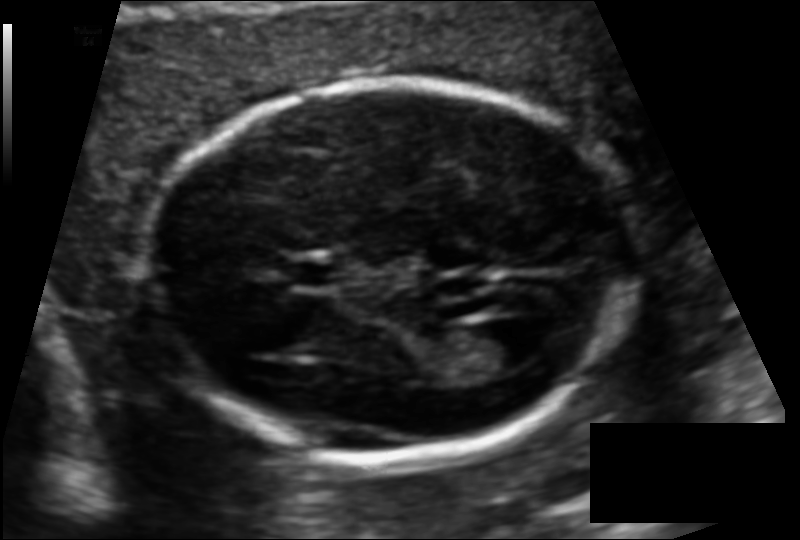
Estimate the fetal head circumference from this 2D ultrasound. Image width: 88.0 mm.

Head circumference: 155.3 mm.